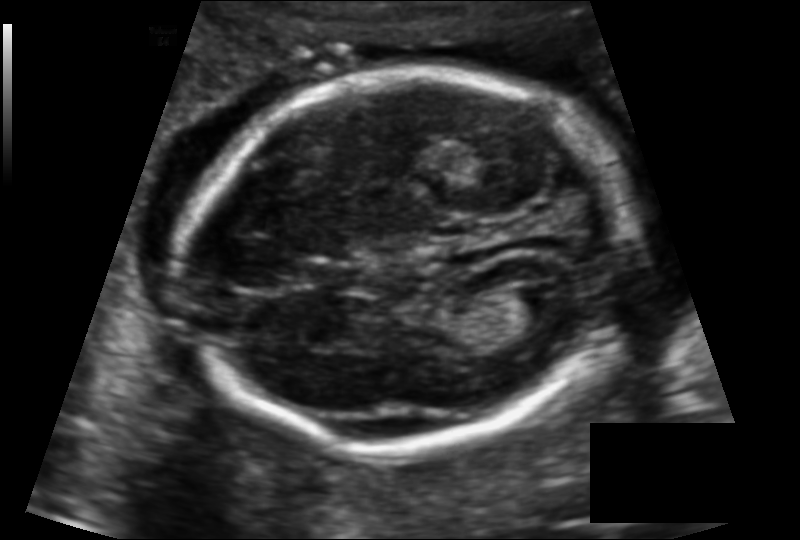
Fetal head ultrasound. Image width: 99.3 mm. Locate the lateral ventricle.

Lateral ventricle: [505,276,577,332]